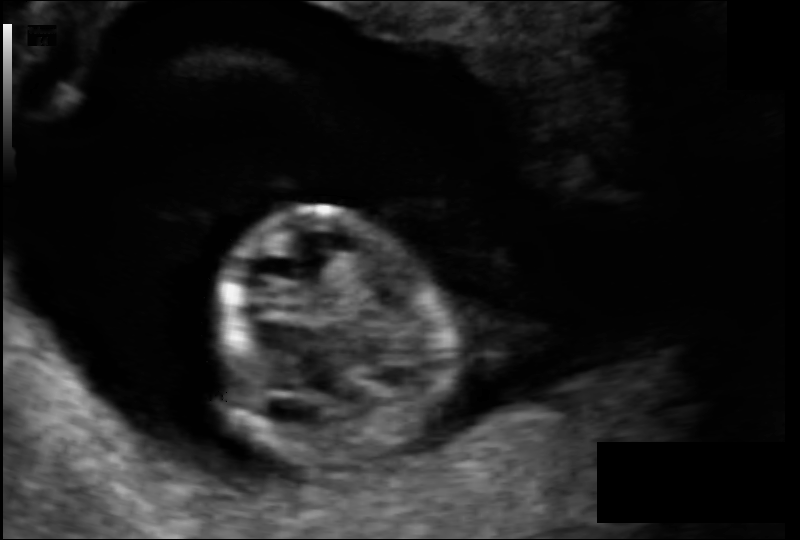
What is the fetal head circumference? Image width is 78.9 mm.

80.7 mm